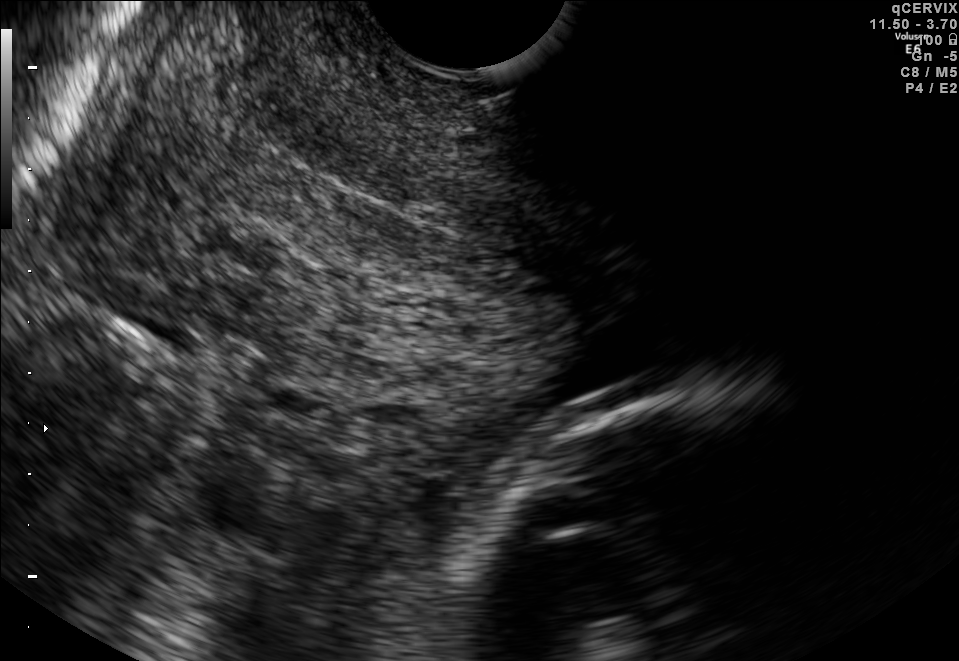
Which standard ultrasound plane is shown: fetal abdomen, fetal brain, fetal femur, fetal thorax, maternal cervix, or other? If it's fetal brain and one of the three standard brain planes (trans-thalamic, trans-cerebellum, trans-ventricular), name which.

Maternal cervix